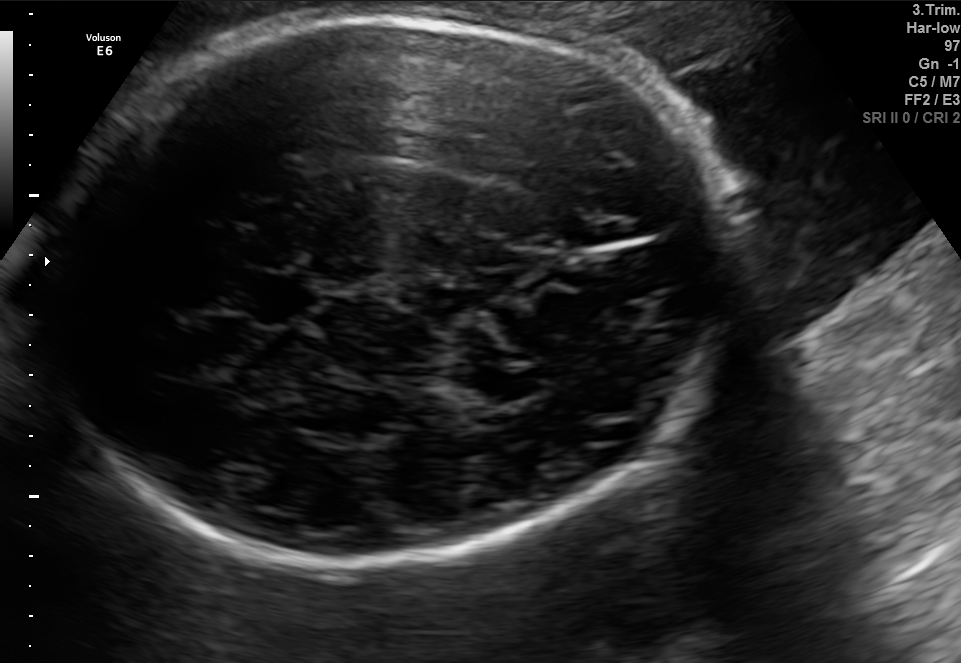
In this fetal brain, trans-thalamic plane, give bounding boxes for the head outline, cavum septum pellucidum (CSP), and lateral ventricle (LV), where visible.

Head: [46,16,731,567]
CSP: [237,270,304,326]